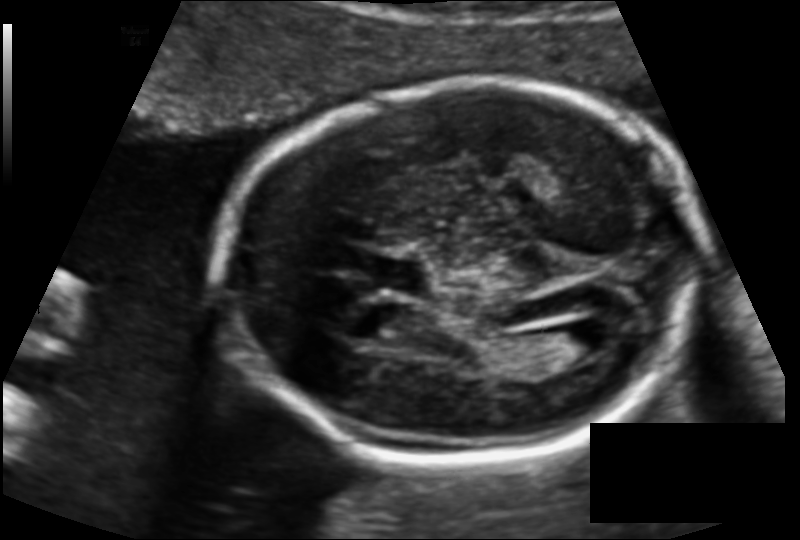
Fetal head ultrasound. Image width: 99.5 mm. Locate the fetal head.

Head: [219,86,700,462]